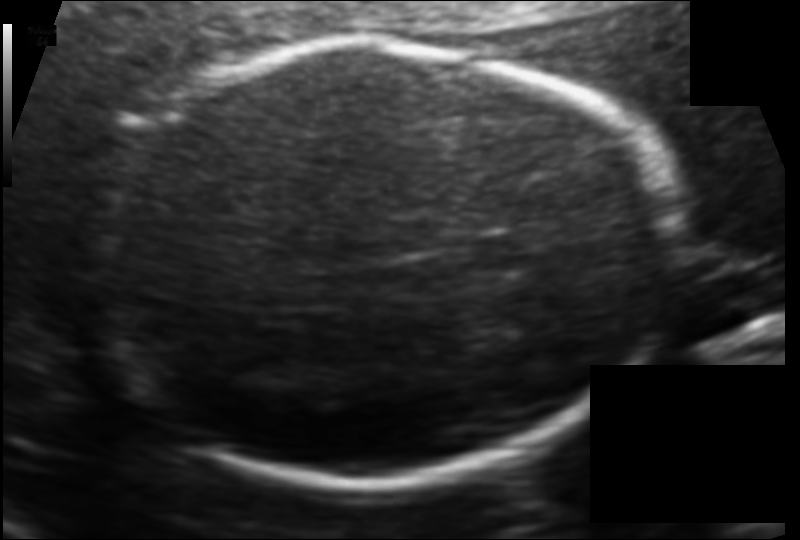
Estimate the fetal head circumference from this 2D ultrasound.

Head circumference: 187.5 mm (image width 91.1 mm).